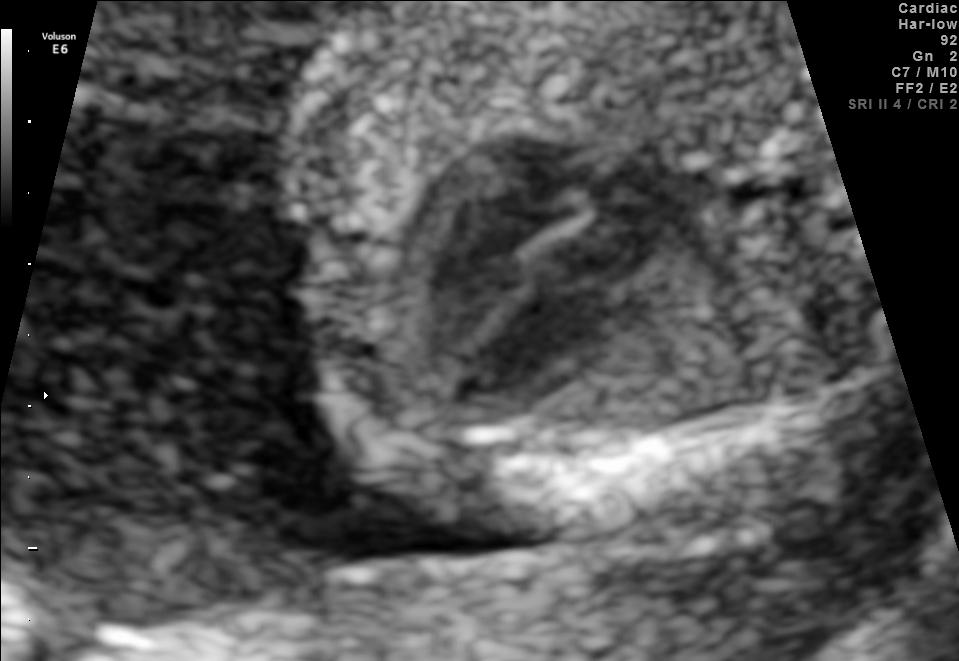
This is a 2D ultrasound frame. Does it show fetal abdomen, fetal brain, fetal femur, fetal thorax, maternal cervix, or other? If it's fetal brain and one of the three standard brain planes (trans-thalamic, trans-cerebellum, trans-ventricular), name which.

Fetal thorax